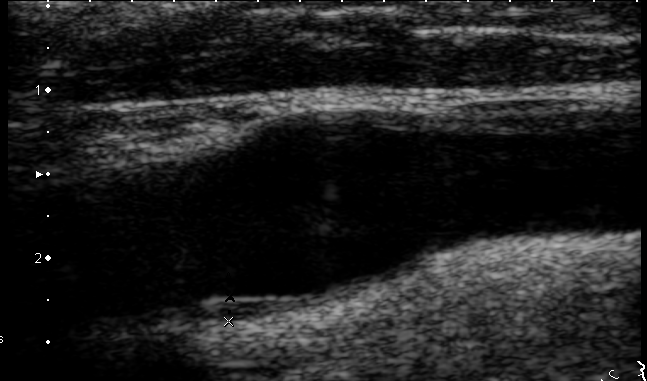
Classify this ultrasound image as one of these — fetal abdomen, fetal brain, fetal femur, fetal thorax, maternal cervix, or other. If it's fetal brain and one of the three standard brain planes (trans-thalamic, trans-cerebellum, trans-ventricular), name which.

Other